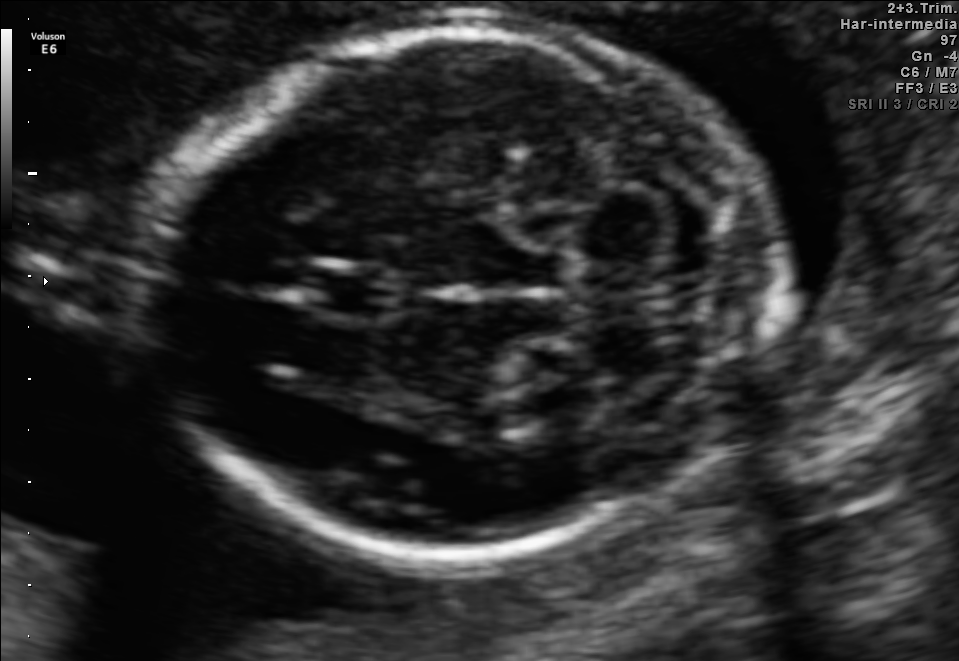
This is a 2D ultrasound frame. Does it show fetal abdomen, fetal brain, fetal femur, fetal thorax, maternal cervix, or other? If it's fetal brain and one of the three standard brain planes (trans-thalamic, trans-cerebellum, trans-ventricular), name which.

Fetal brain (trans-cerebellum plane)